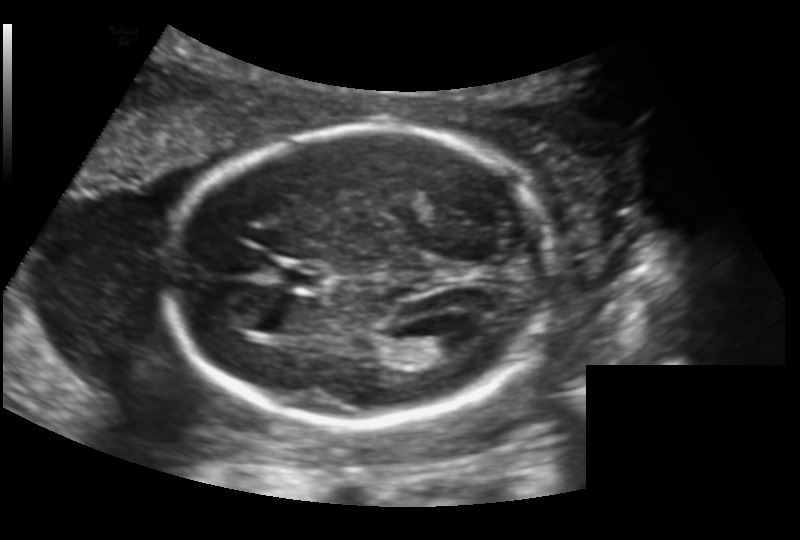
Fetal head ultrasound. Image width: 125.0 mm. Where is the lateral ventricle?

Lateral ventricle bounding box: [414,323,472,366]